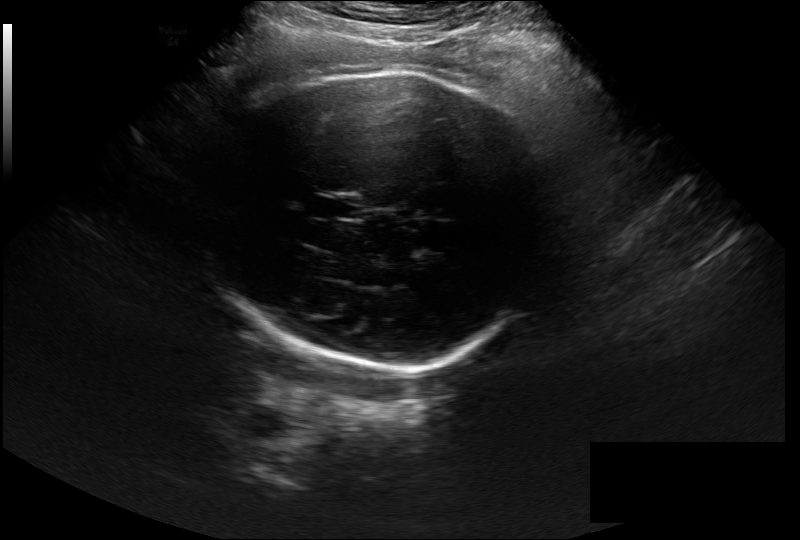
Estimate the fetal head circumference from this 2D ultrasound.

Head circumference: 313.2 mm (image width 237.6 mm).